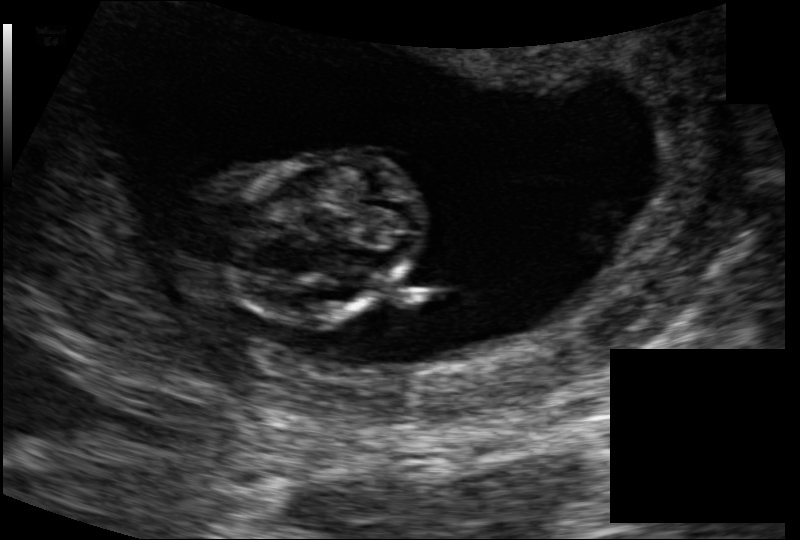
Fetal head ultrasound. Image width: 92.7 mm. Where is the fetal head?

Head bounding box: [221,148,425,325]